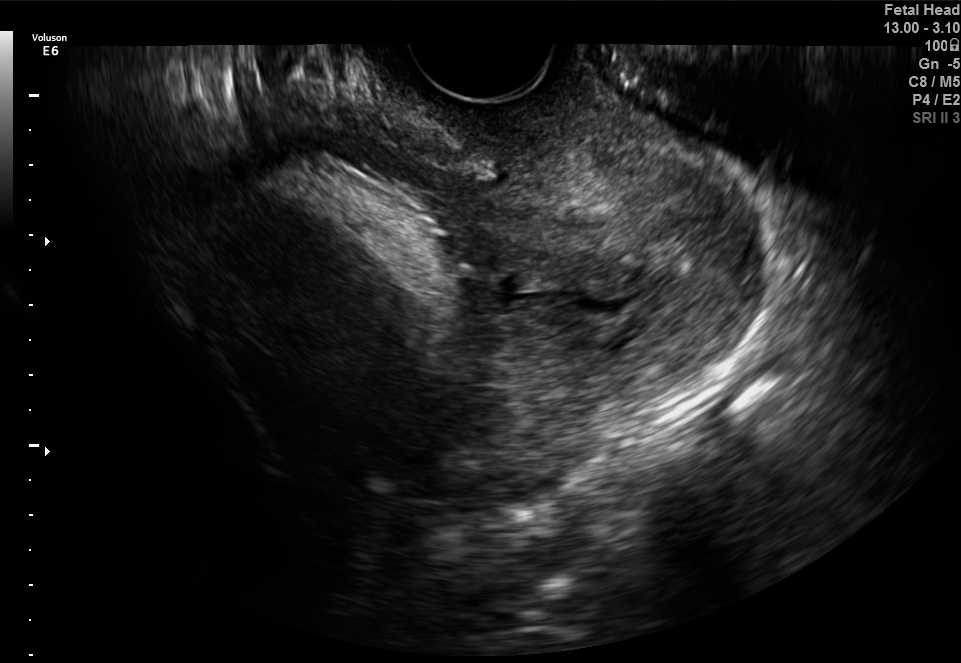
Classify this ultrasound image as one of these — fetal abdomen, fetal brain, fetal femur, fetal thorax, maternal cervix, or other. If it's fetal brain and one of the three standard brain planes (trans-thalamic, trans-cerebellum, trans-ventricular), name which.

Maternal cervix